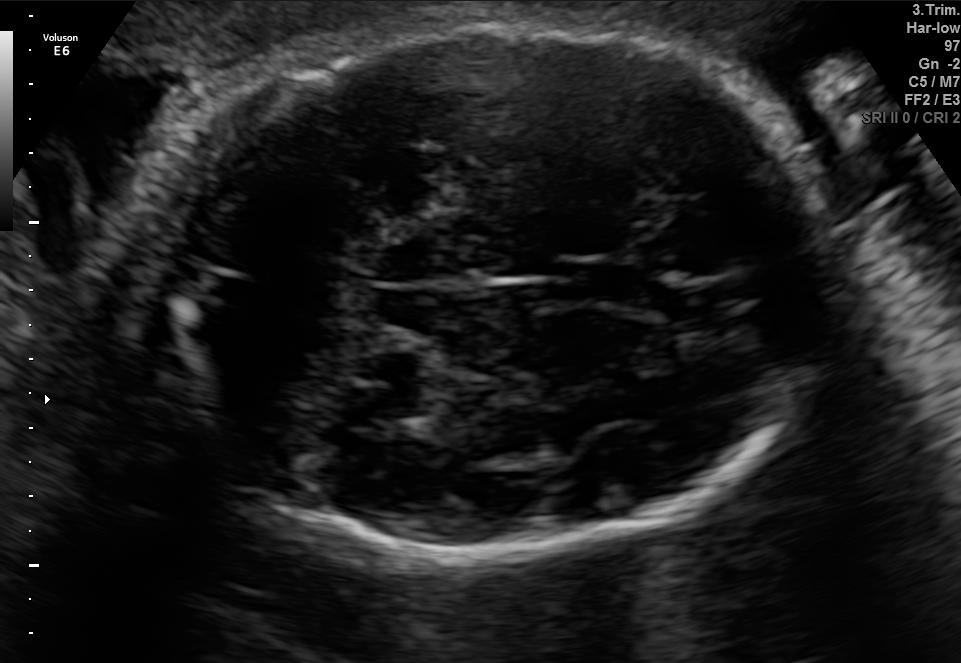
In this fetal brain, trans-cerebellum plane, give bounding boxes for the head outline, cavum septum pellucidum (CSP), and lateral ventricle (LV), where visible.

Head: [140,24,829,555]
CSP: [571,255,658,312]